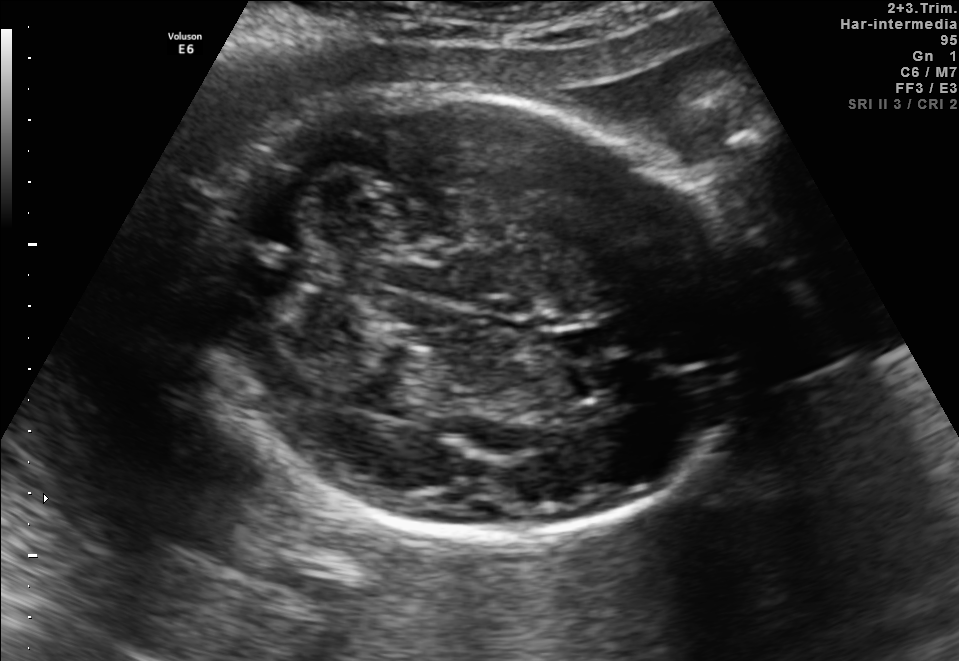
Fetal brain, trans-cerebellum plane. Give [x1,y1,x2,y2] bounding boxes for each visible structure among: fetal head, CSP, LV.

Head: [189,90,750,539]